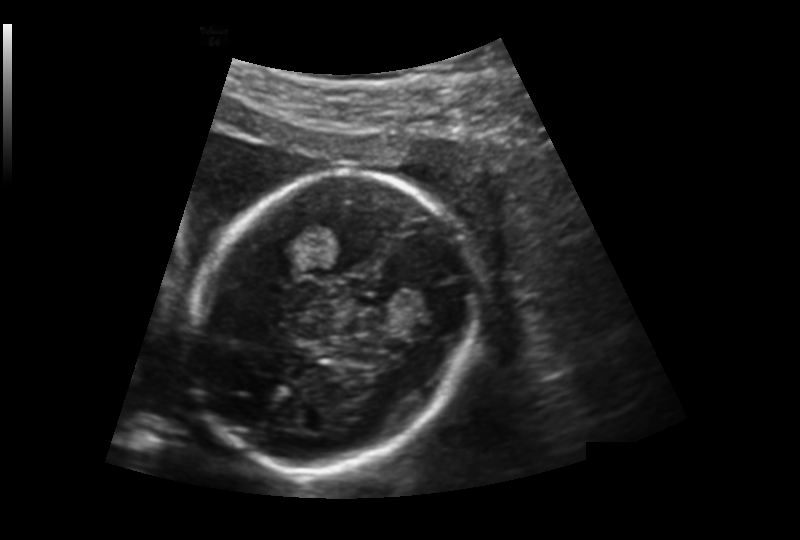
Measure the fetal head circumference shown in this ultrasound image. Image width: 140.4 mm.

Head circumference: 165.7 mm.